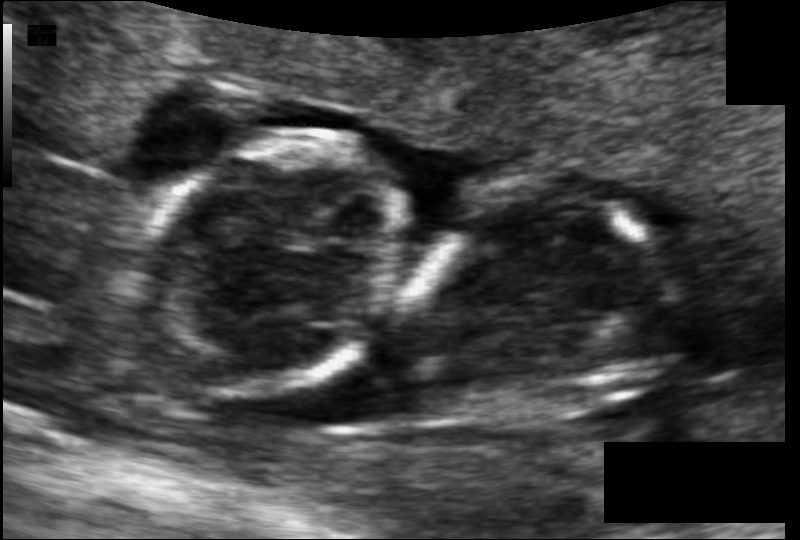
What is the fetal head circumference? Image width is 68.1 mm.

76.3 mm